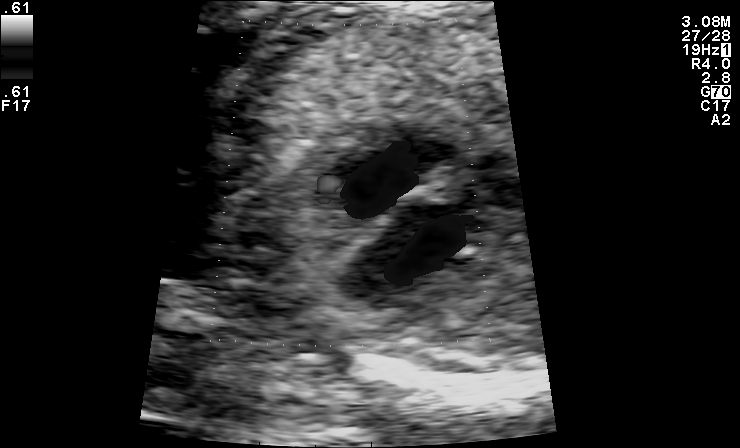
Identify the standard plane in this ultrasound image: fetal abdomen, fetal brain, fetal femur, fetal thorax, maternal cervix, or other. If it's fetal brain and one of the three standard brain planes (trans-thalamic, trans-cerebellum, trans-ventricular), name which.

Other